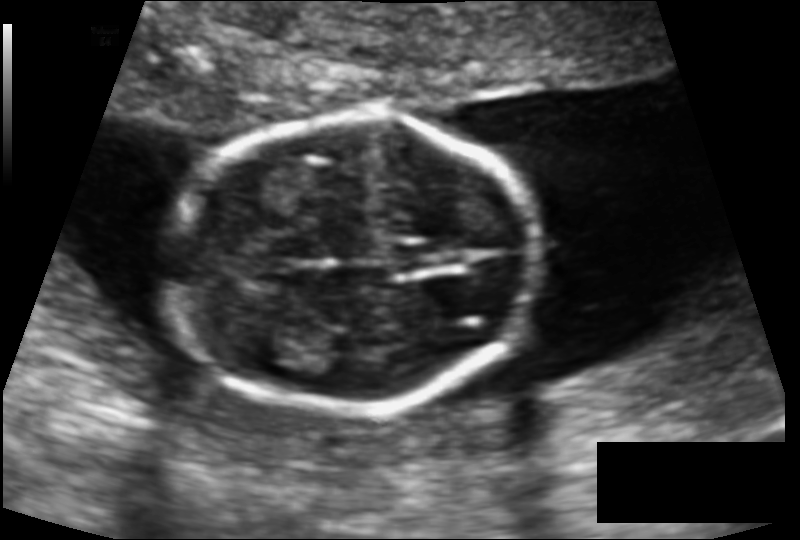
Fetal head ultrasound. Image width: 89.5 mm. Where is the cavum septum pellucidum?

CSP bounding box: [392,243,437,272]